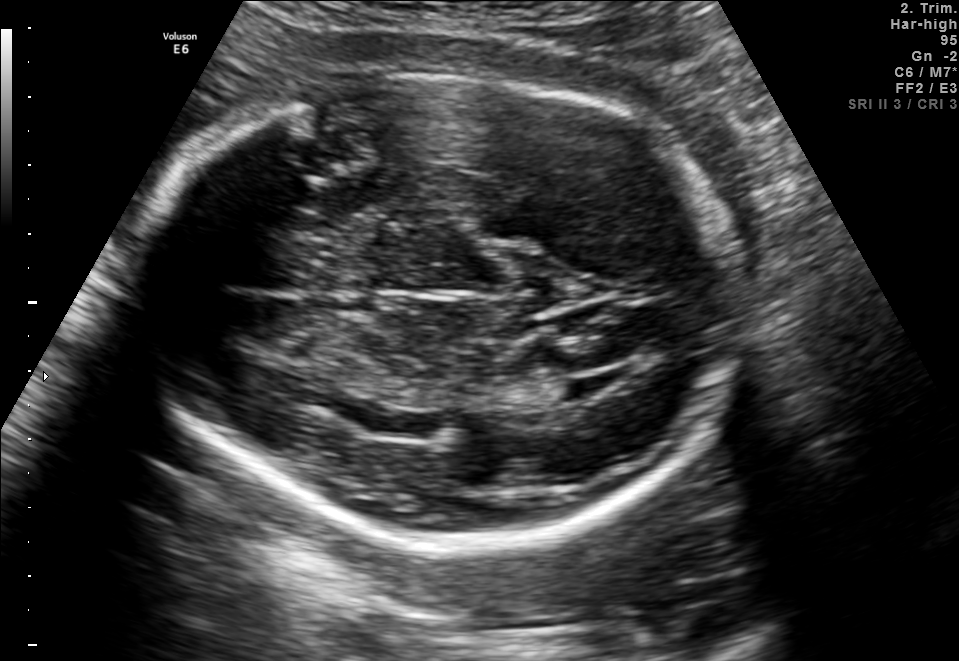
Fetal brain, trans-thalamic plane. Locate the fetal head.

Head: [138,78,739,541]